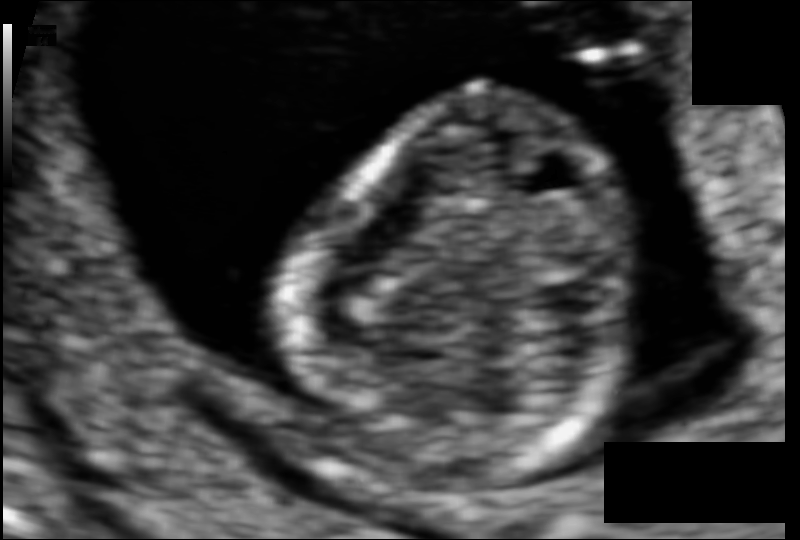
Measure the fetal head circumference shown in this ultrasound image. Image width: 48.3 mm.

Head circumference: 69.3 mm.